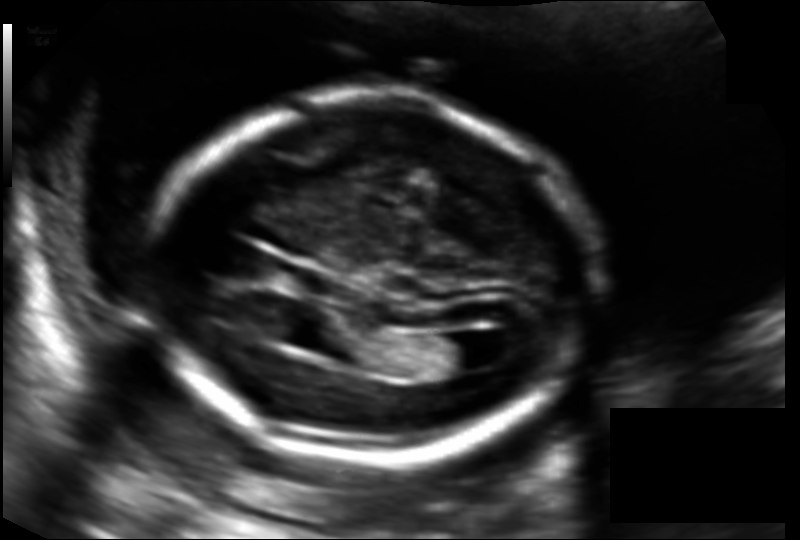
From this fetal ultrasound, estimate the head circumference (image width 104.2 mm).

Head circumference: 174.8 mm.